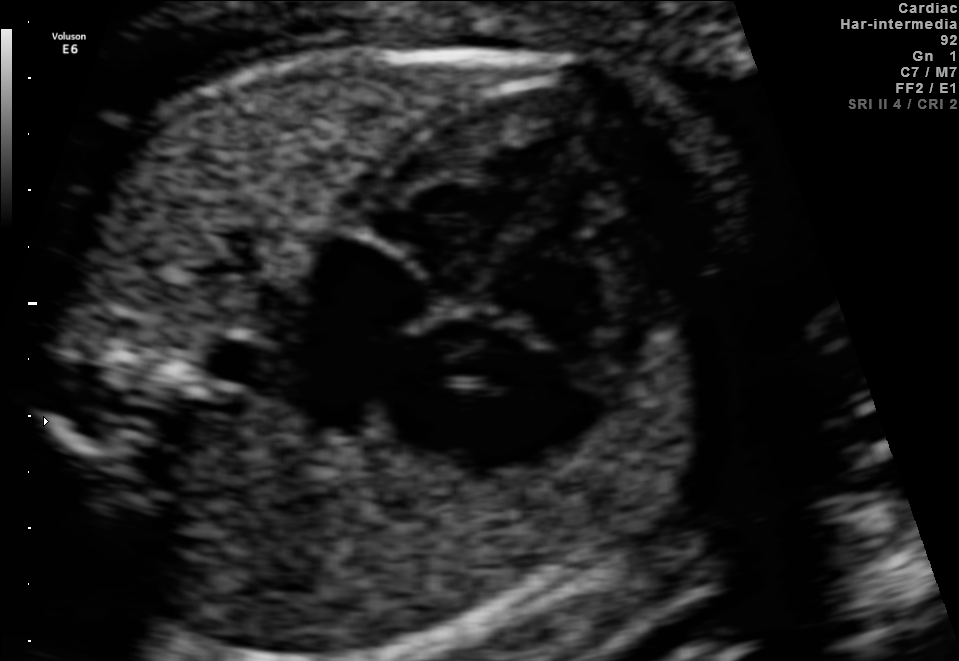
Classify this ultrasound image as one of these — fetal abdomen, fetal brain, fetal femur, fetal thorax, maternal cervix, or other. If it's fetal brain and one of the three standard brain planes (trans-thalamic, trans-cerebellum, trans-ventricular), name which.

Fetal thorax